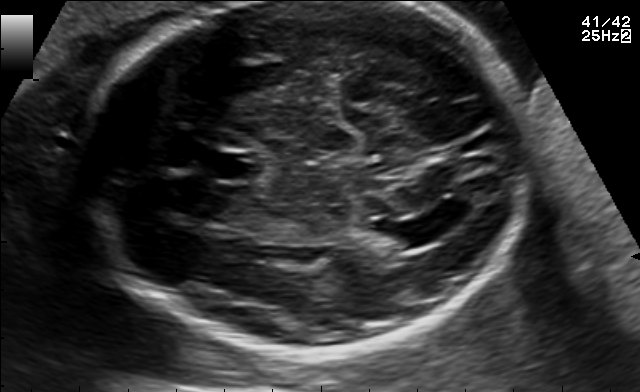
Fetal brain, trans-ventricular plane. Locate the cavum septum pellucidum (CSP) and lateral ventricle (LV), if visible. Give bounding boxes as [x1,y1,x2,y2].

CSP: [197,150,263,183]
Lateral ventricle: [377,211,445,258]